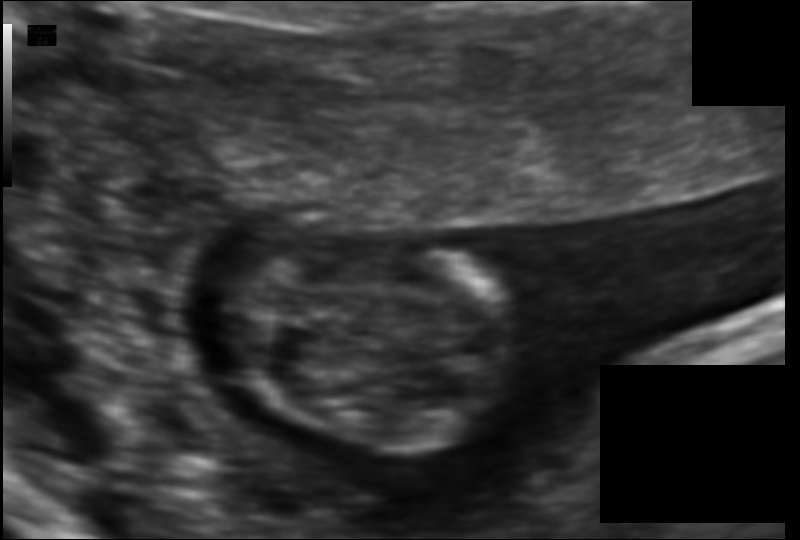
Estimate the fetal head circumference from this 2D ultrasound. Image width: 62.1 mm.

Head circumference: 62.1 mm.